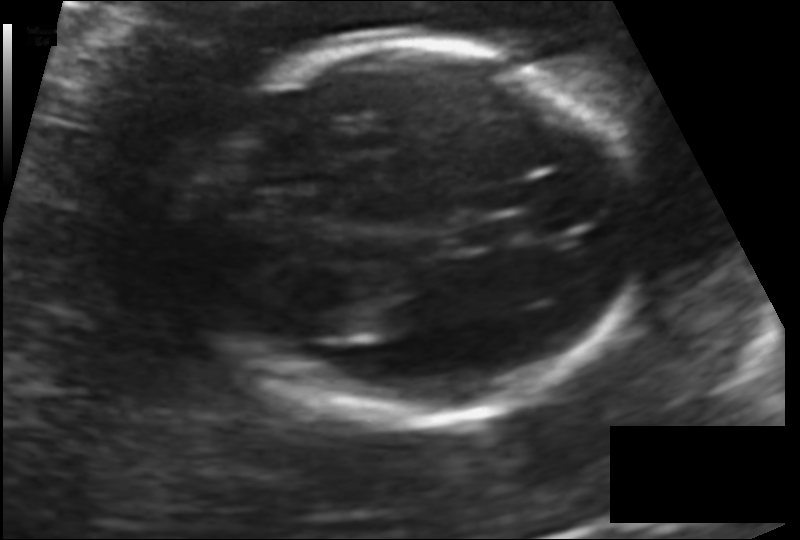
In this fetal head ultrasound, give the bounding box of the lateral ventricle. Image width: 104.5 mm.

[306,306,360,342]